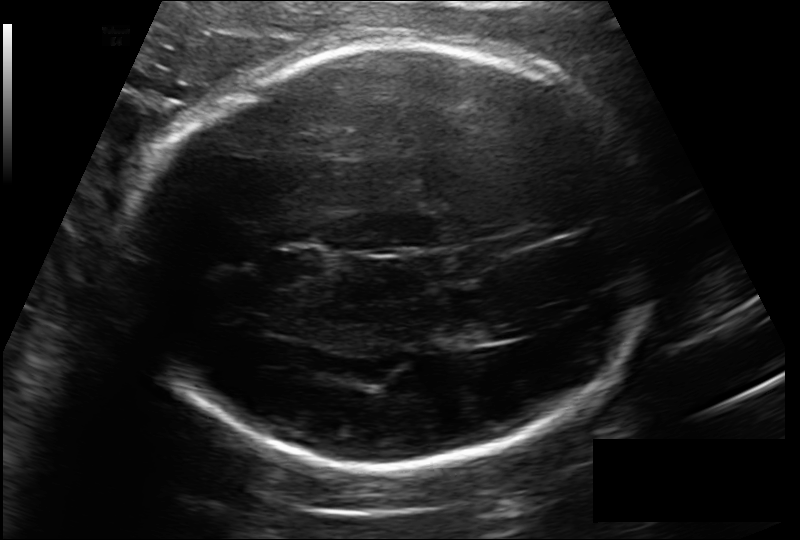
Fetal head ultrasound. Image width: 148.1 mm. Give [x1,y1,x2,y2] bounding boxes for each visible structure among: fetal head, CSP, LV.

Head: [137,46,658,466]
CSP: [271,246,324,279]
Lateral ventricle: [459,318,510,347]